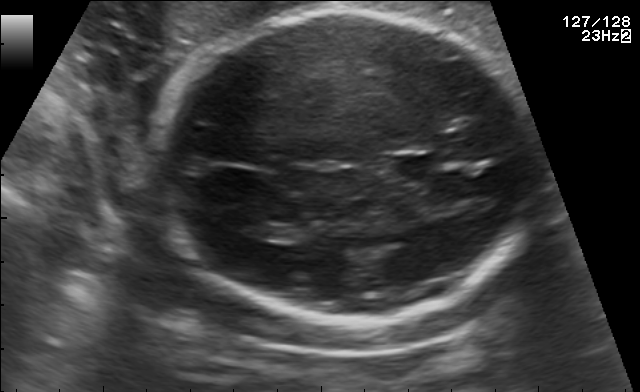
Fetal brain, trans-thalamic plane. Locate the cavum septum pellucidum.

CSP: [386,155,432,179]